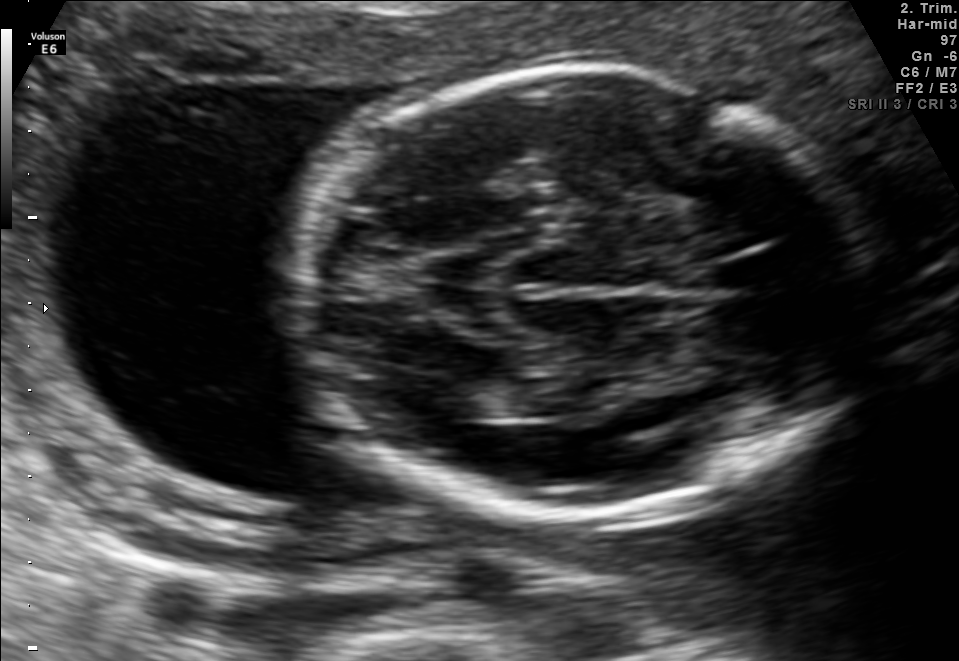
Fetal brain, trans-thalamic plane. Where is the lateral ventricle?

Lateral ventricle bounding box: [424,375,520,424]